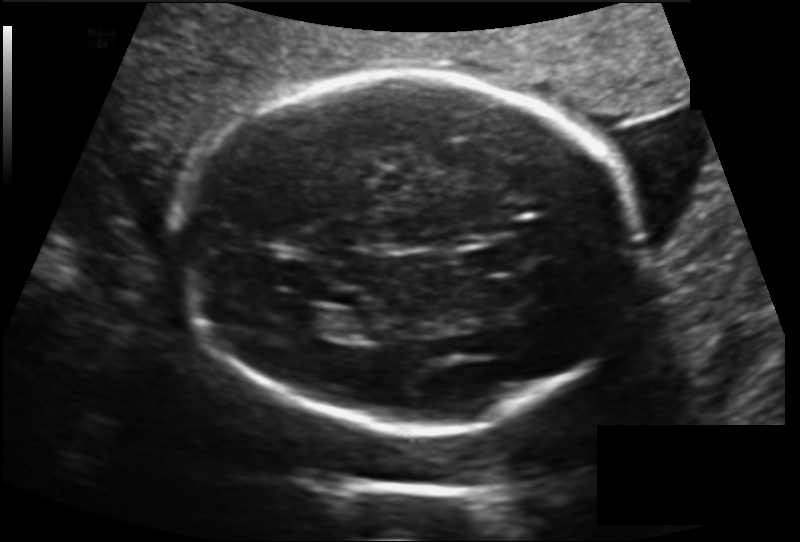
Estimate the fetal head circumference from this 2D ultrasound.

Head circumference: 212.1 mm (image width 127.7 mm).